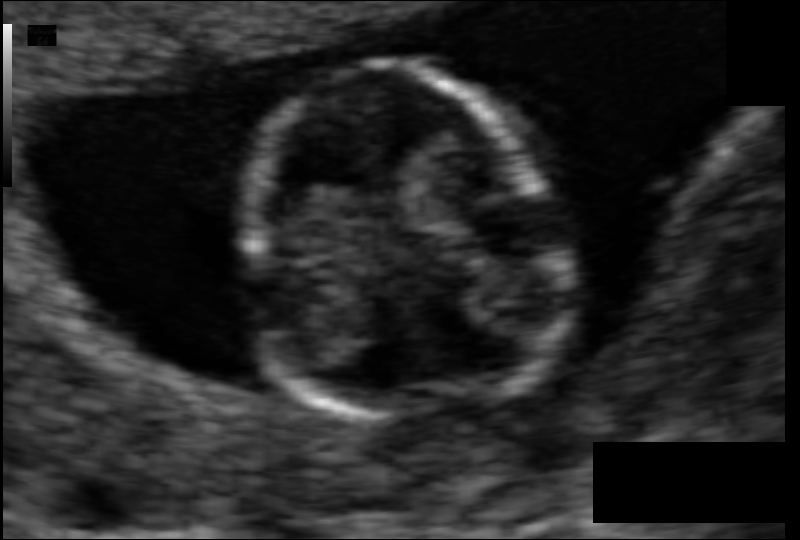
From this fetal ultrasound, estimate the head circumference (image width 49.5 mm).

Head circumference: 72.0 mm.